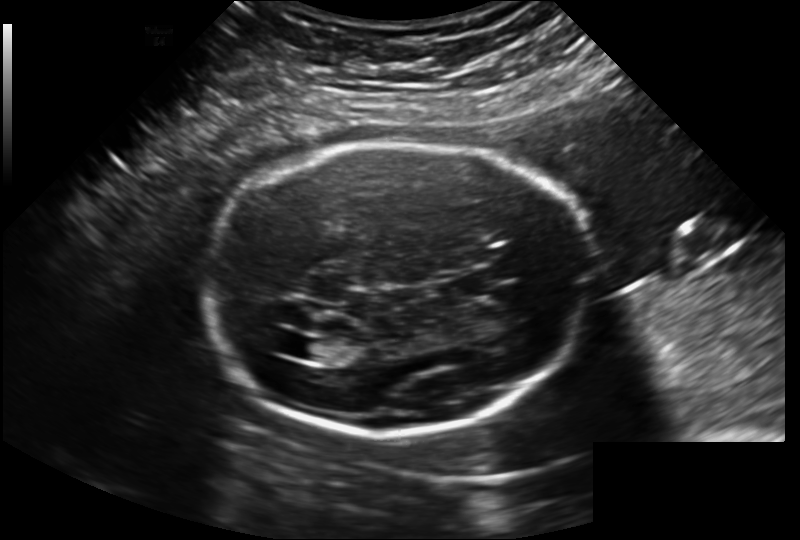
Fetal head ultrasound. Image width: 161.6 mm. Where is the lateral ventricle?

Lateral ventricle bounding box: [285,333,327,363]